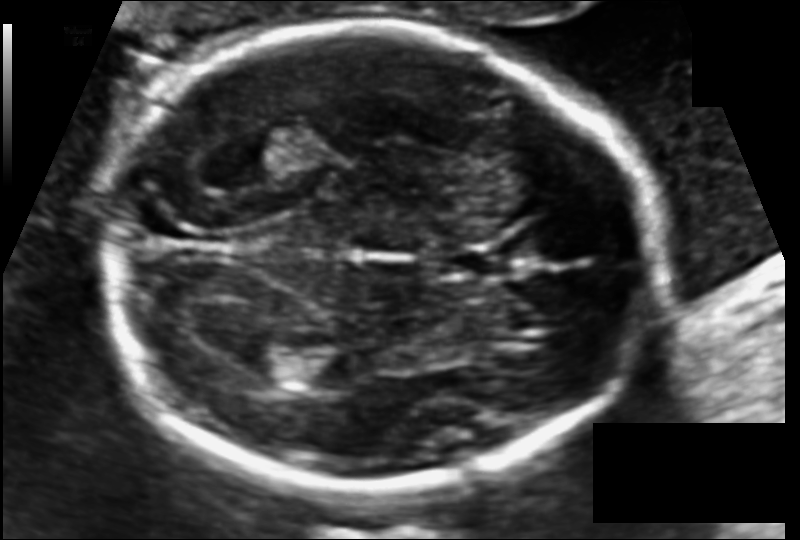
Estimate the fetal head circumference from this 2D ultrasound.

Head circumference: 179.6 mm (image width 87.7 mm).